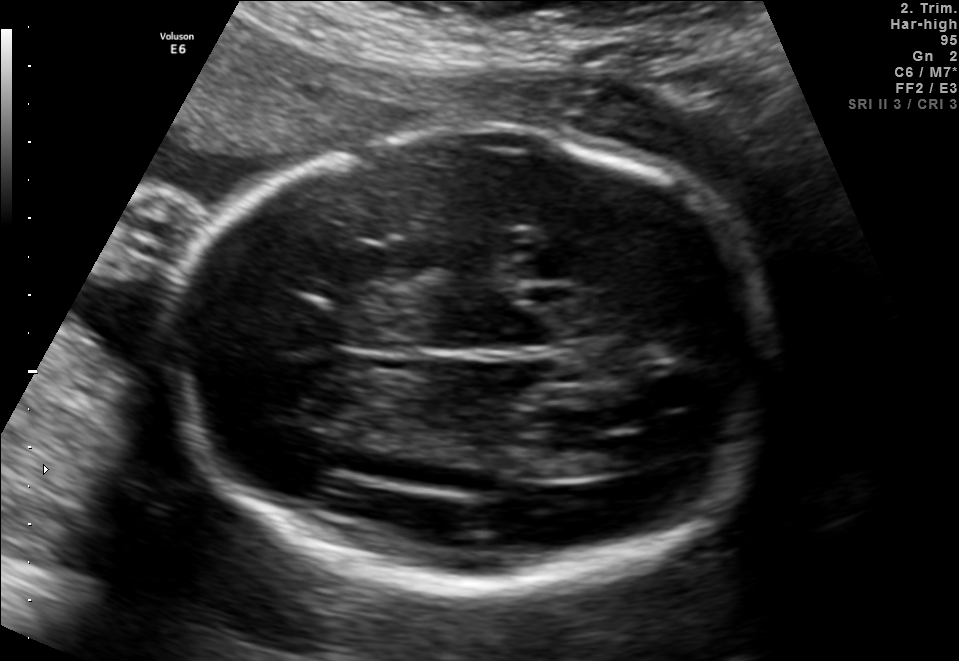
Fetal brain, trans-thalamic plane. Locate the fetal head.

Head: [160,127,787,594]